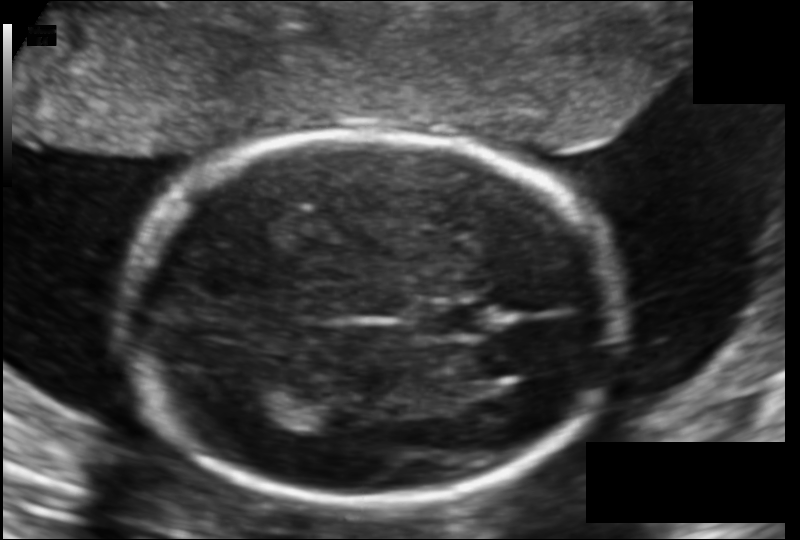
Fetal head ultrasound. Image width: 98.4 mm. Locate the fetal head and, if visible, the cavum septum pellucidum (CSP) and lateral ventricle (LV). Give bounding boxes as [x1,y1,x2,y2].

Head: [125,134,618,506]
CSP: [413,303,489,340]